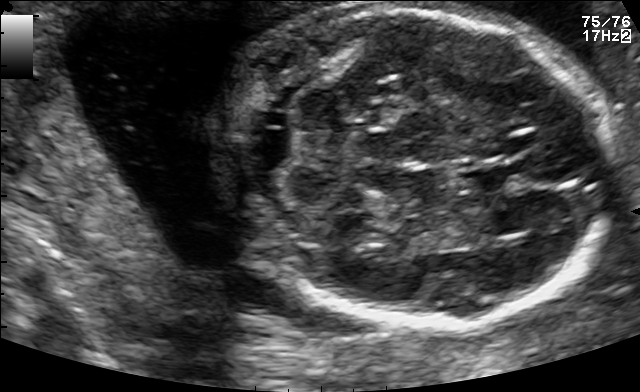
Fetal brain, trans-cerebellum plane. Where is the fetal head?

Head bounding box: [219,5,617,328]